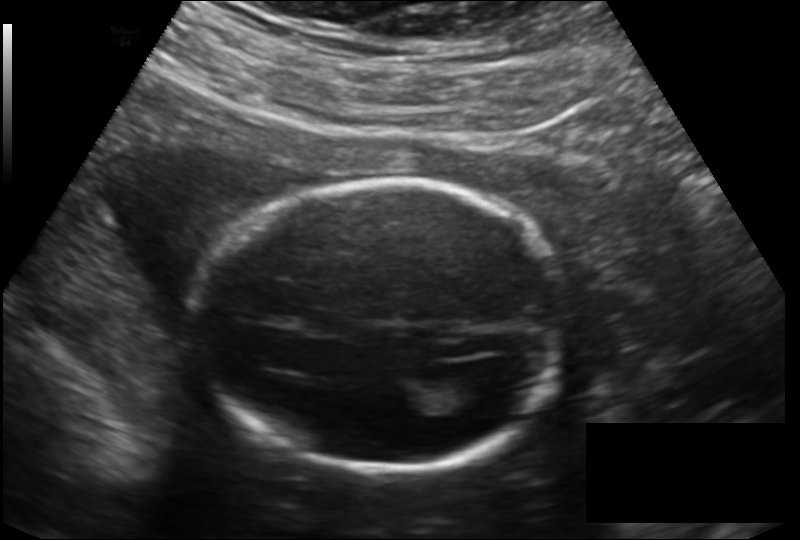
Estimate the fetal head circumference from this 2D ultrasound.

Head circumference: 179.0 mm (image width 133.1 mm).